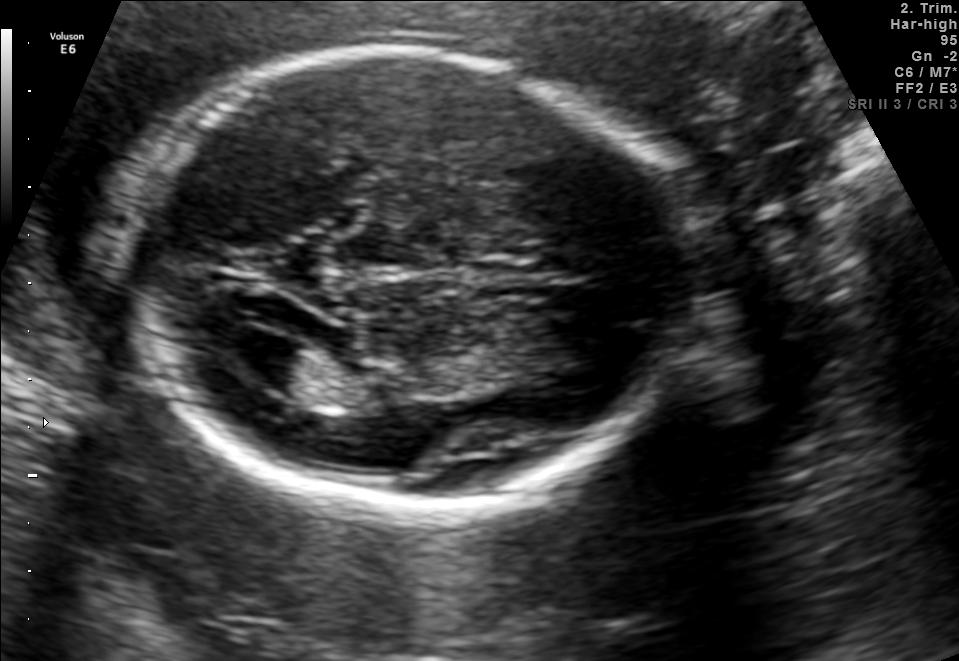
Fetal brain, trans-ventricular plane. Locate the lateral ventricle.

Lateral ventricle: [210,311,309,395]